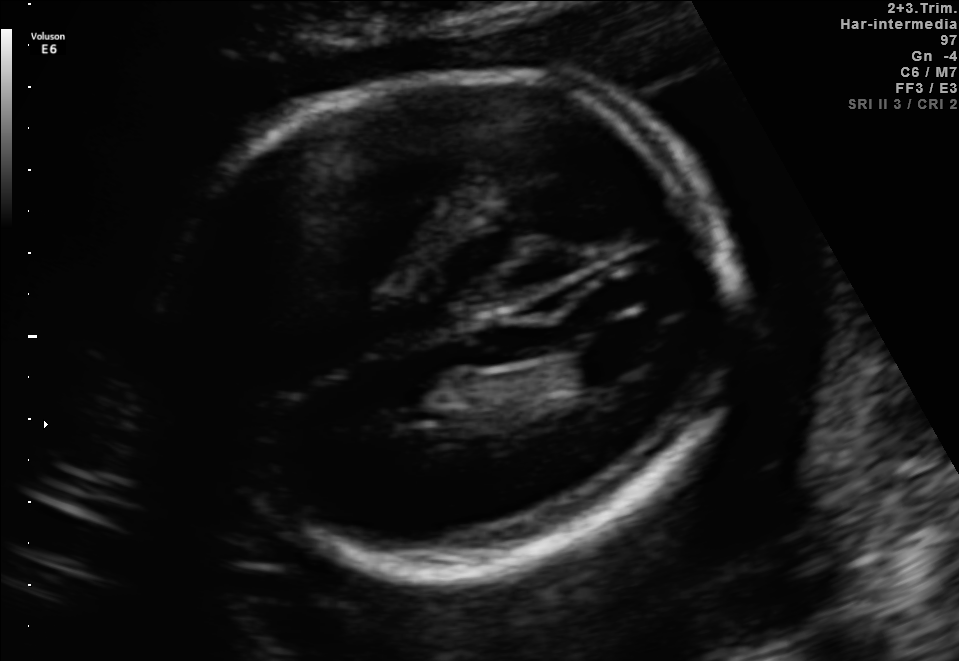
Fetal brain, trans-ventricular plane. Locate the fetal head.

Head: [159,61,758,582]